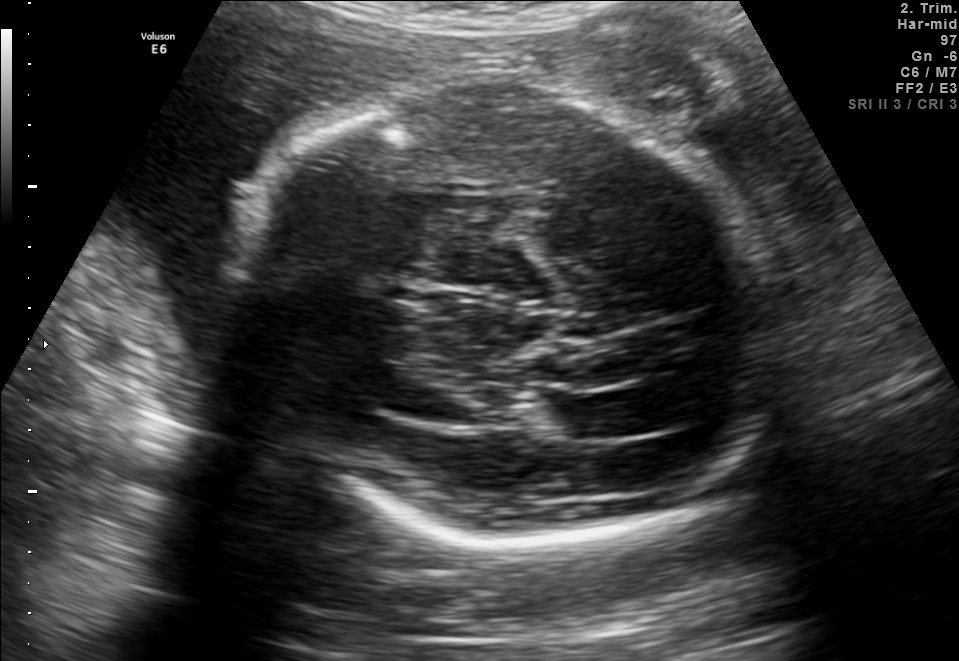
In this fetal brain, trans-thalamic plane, give the bounding box of the fetal head.

[221,83,786,546]